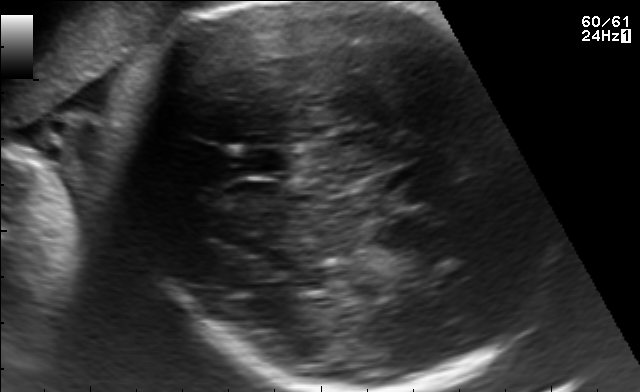
Fetal brain, trans-thalamic plane. Locate the fetal head and, if visible, the cavum septum pellucidum (CSP) and lateral ventricle (LV). Give bounding boxes as [x1,y1,x2,y2].

Head: [137,3,525,389]